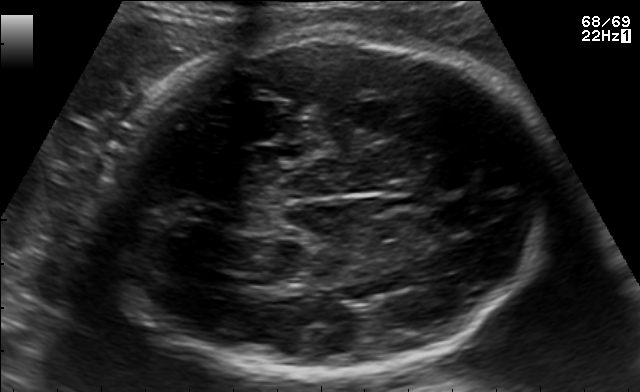
Identify the standard plane in this ultrasound image: fetal abdomen, fetal brain, fetal femur, fetal thorax, maternal cervix, or other. If it's fetal brain and one of the three standard brain planes (trans-thalamic, trans-cerebellum, trans-ventricular), name which.

Fetal brain (trans-thalamic plane)